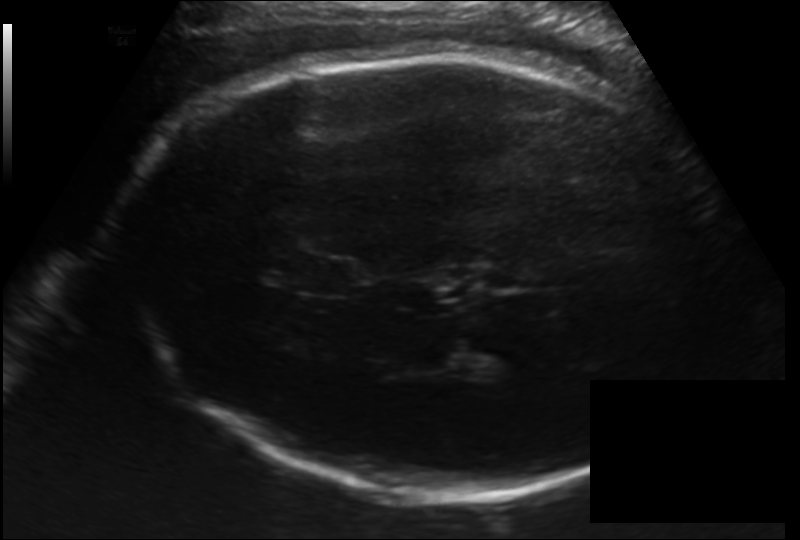
Fetal head ultrasound. Image width: 153.4 mm. Locate the fetal head.

Head: [118,51,727,497]